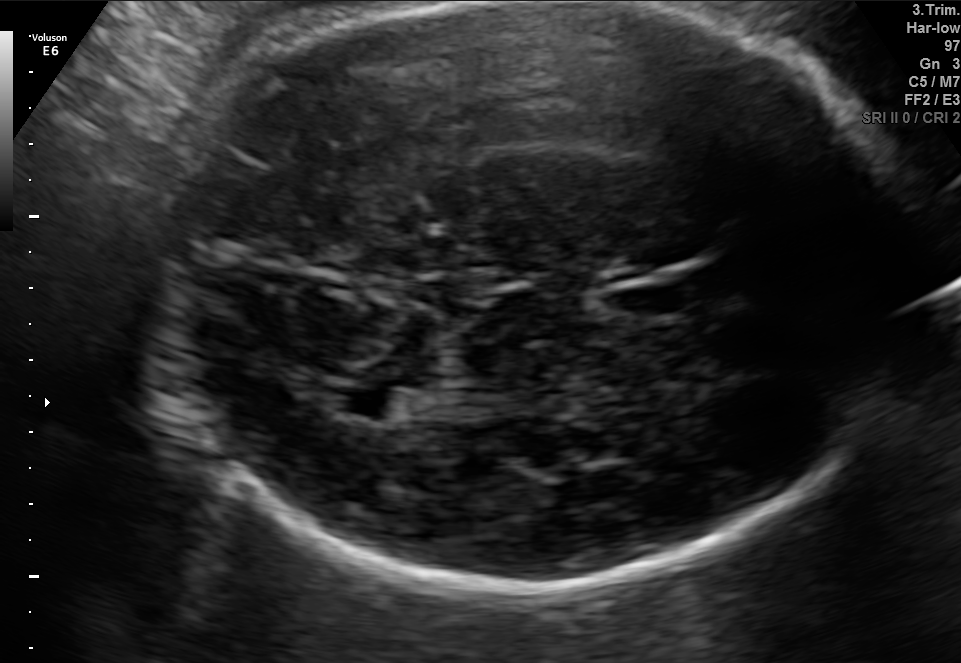
In this fetal brain, trans-thalamic plane, give the bounding box of the fetal head.

[167,2,912,591]